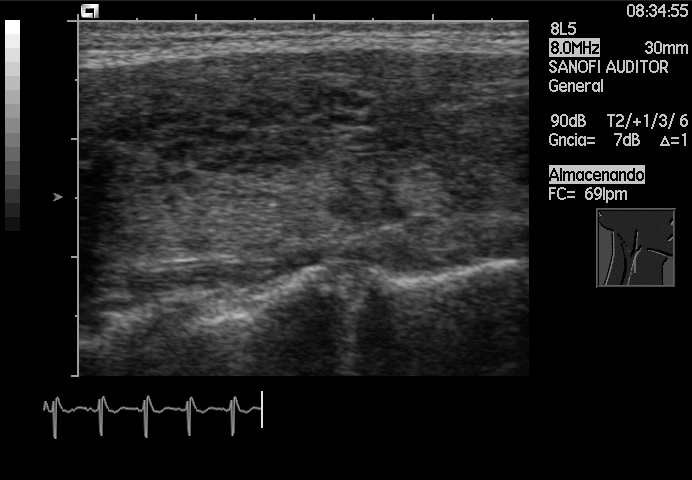
Which standard ultrasound plane is shown: fetal abdomen, fetal brain, fetal femur, fetal thorax, maternal cervix, or other? If it's fetal brain and one of the three standard brain planes (trans-thalamic, trans-cerebellum, trans-ventricular), name which.

Other